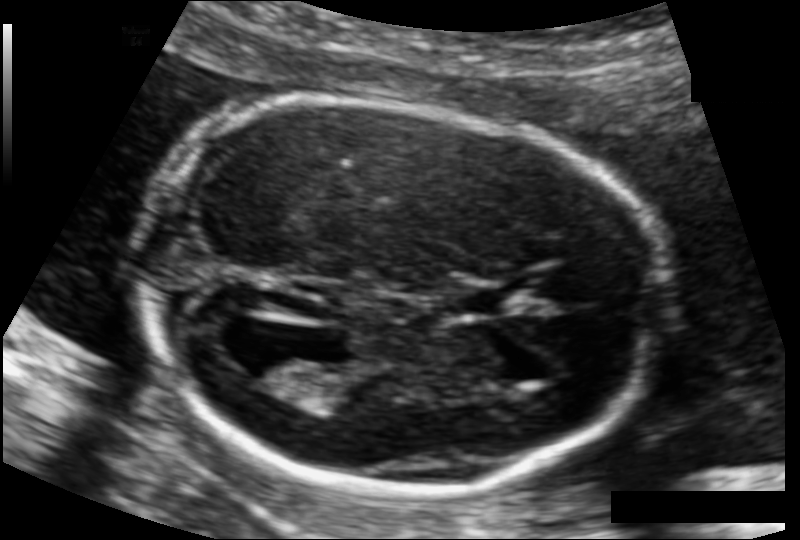
Fetal head ultrasound. Image width: 85.7 mm. Locate the cavum septum pellucidum.

CSP: [455,287,512,313]